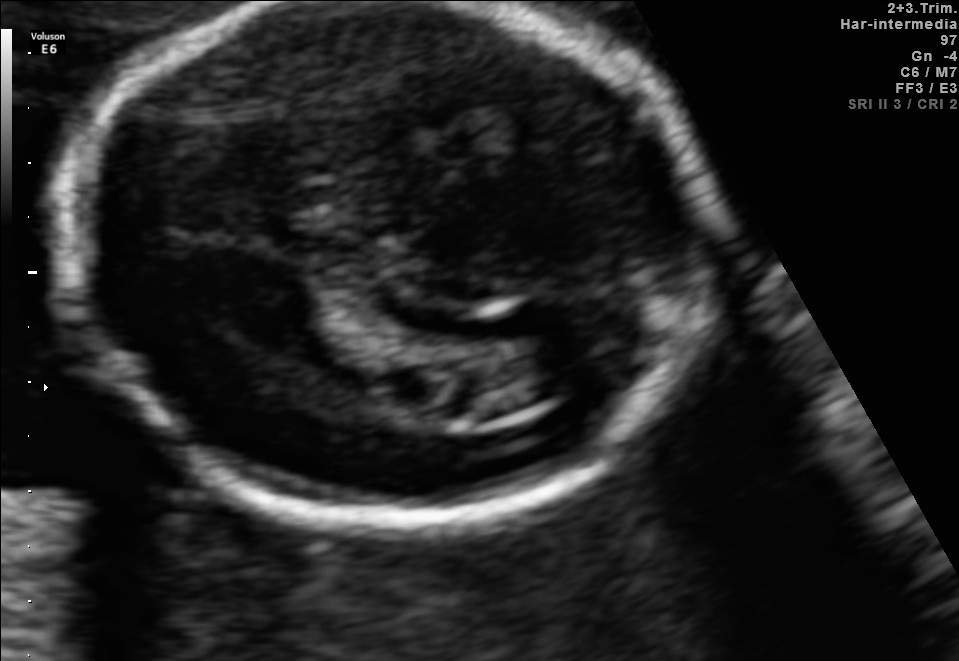
In this fetal brain, trans-ventricular plane, give the bounding box of the lateral ventricle.

[512,330,609,407]